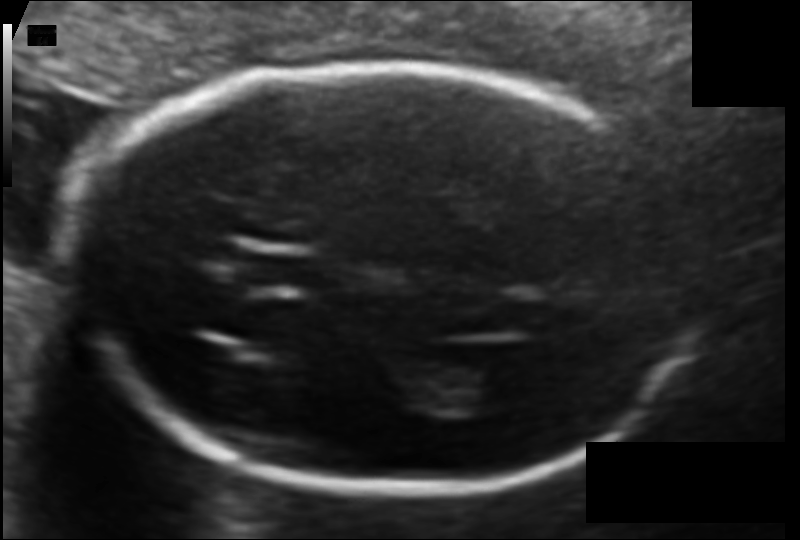
In this fetal head ultrasound, give the bounding box of the lateral ventricle. Image width: 82.7 mm.

[433,349,527,415]